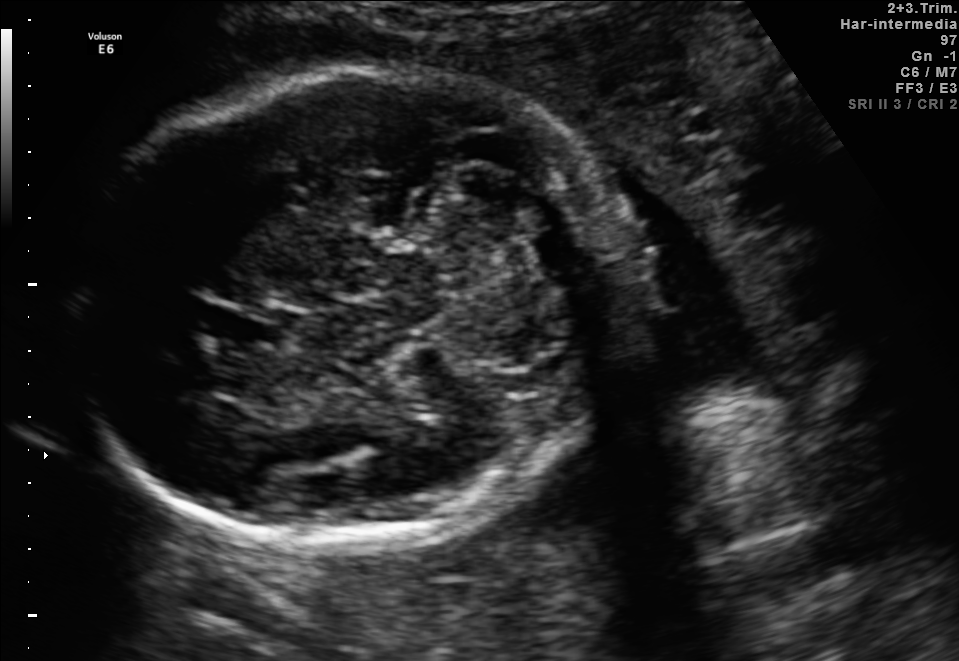
In this fetal brain, trans-cerebellum plane, give the bounding box of the fetal head.

[76,68,625,543]